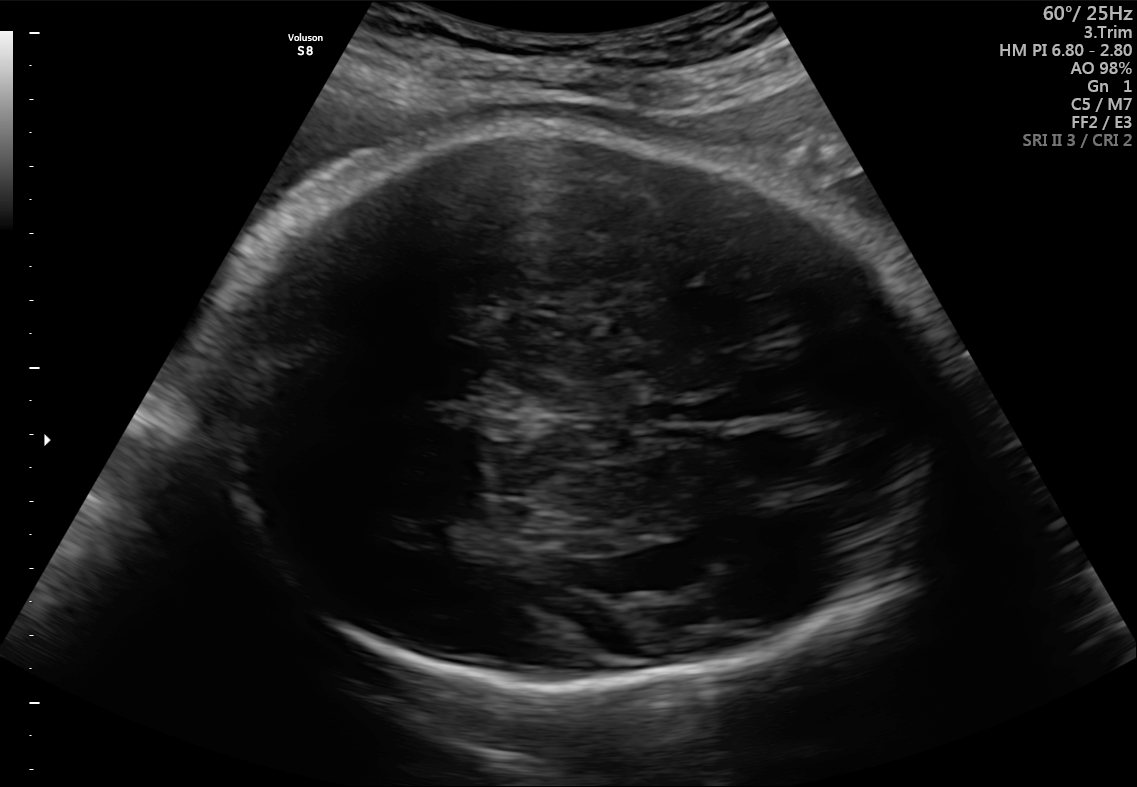
In this fetal brain, trans-thalamic plane, give bounding boxes for the head outline, cavum septum pellucidum (CSP), and lateral ventricle (LV), where visible.

Head: [226,127,927,693]